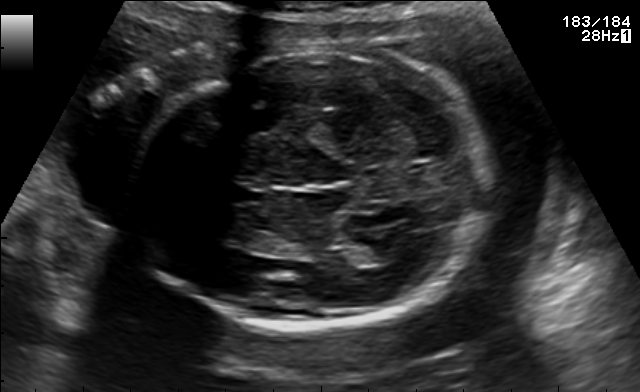
Fetal brain, trans-thalamic plane. Locate the fetal head and, if visible, the cavum septum pellucidum (CSP) and lateral ventricle (LV). Give bounding boxes as [x1,y1,x2,y2].

Head: [131,49,495,329]
CSP: [234,187,263,202]
Lateral ventricle: [354,245,396,267]